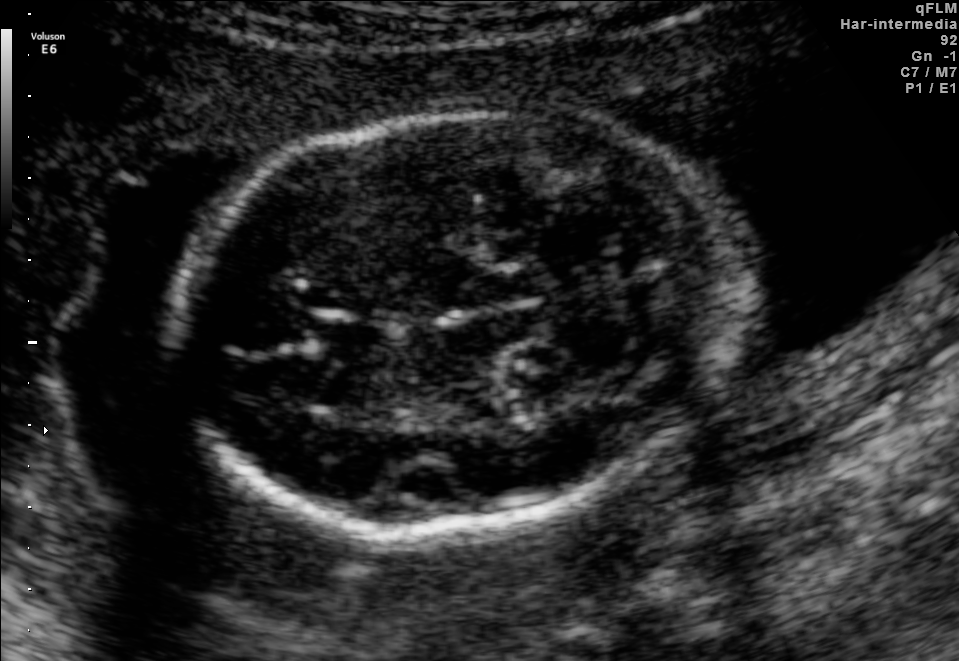
In this fetal brain, trans-cerebellum plane, give the bounding box of the fetal head.

[174,108,737,531]